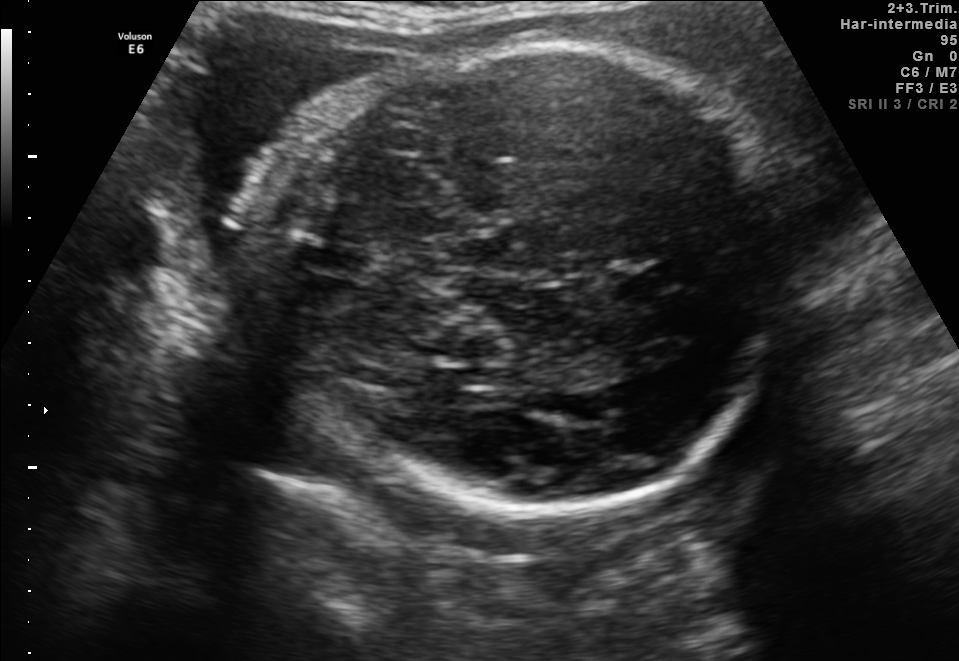
Fetal brain, trans-thalamic plane. Locate the fetal head.

Head: [273,38,782,529]